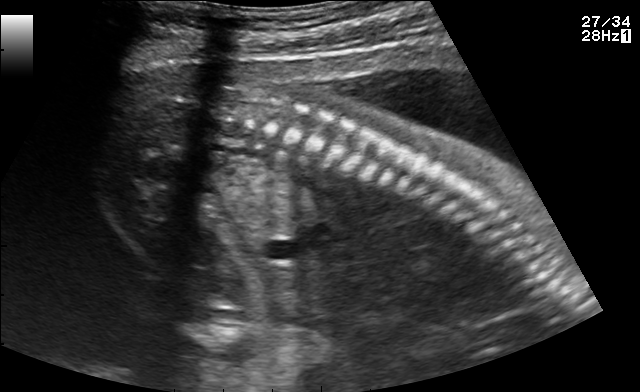
Which standard ultrasound plane is shown: fetal abdomen, fetal brain, fetal femur, fetal thorax, maternal cervix, or other? If it's fetal brain and one of the three standard brain planes (trans-thalamic, trans-cerebellum, trans-ventricular), name which.

Other